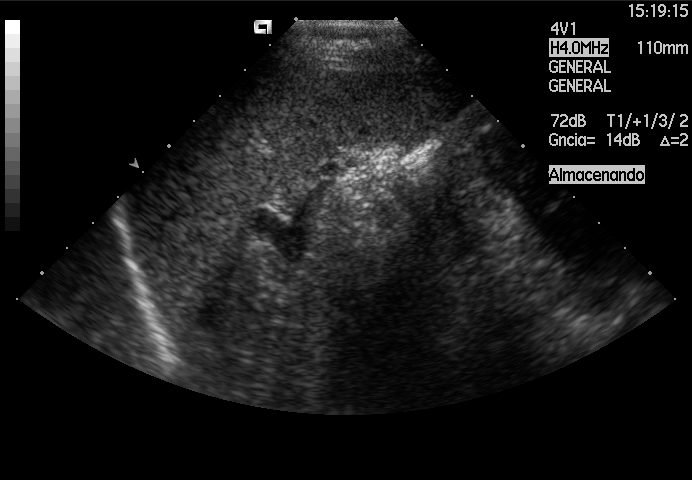
Which standard ultrasound plane is shown: fetal abdomen, fetal brain, fetal femur, fetal thorax, maternal cervix, or other? If it's fetal brain and one of the three standard brain planes (trans-thalamic, trans-cerebellum, trans-ventricular), name which.

Other